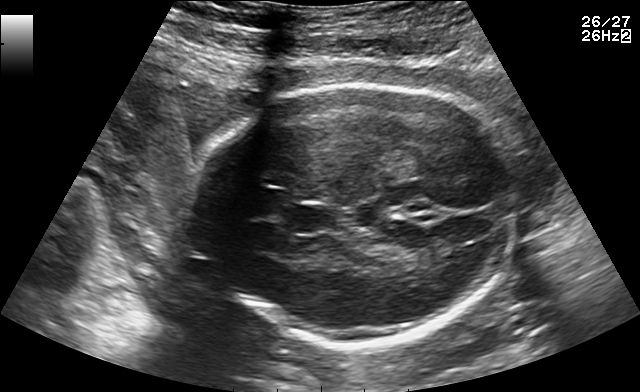
Fetal brain, trans-thalamic plane. Locate the fetal head.

Head: [185,85,519,348]